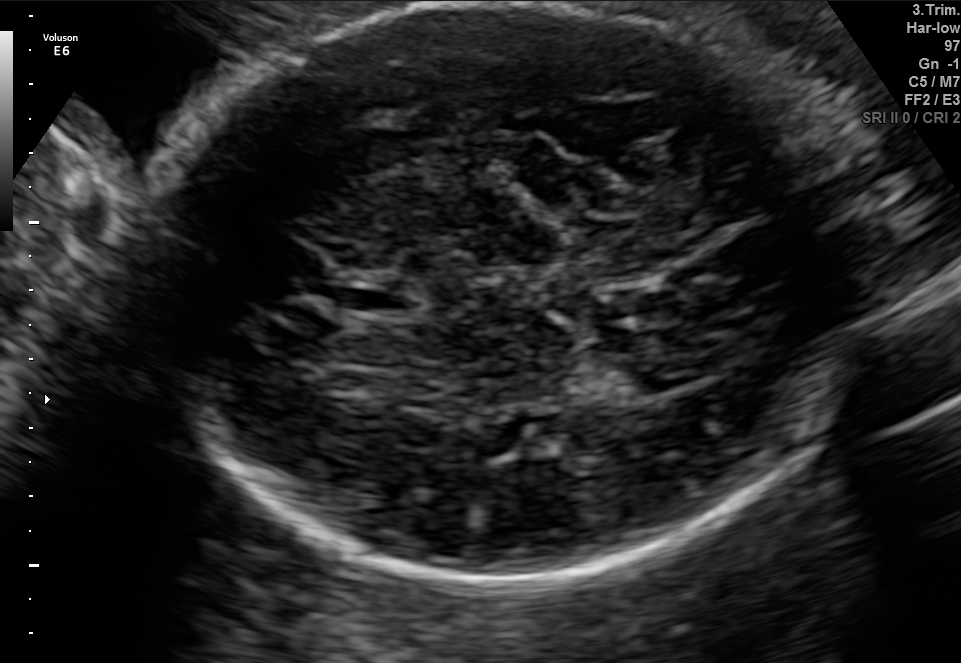
Fetal brain, trans-thalamic plane. Give [x1,y1,x2,y2] bounding boxes for each visible structure among: fetal head, CSP, LV.

Head: [130,6,875,583]
CSP: [337,282,419,312]
Lateral ventricle: [618,339,715,405]